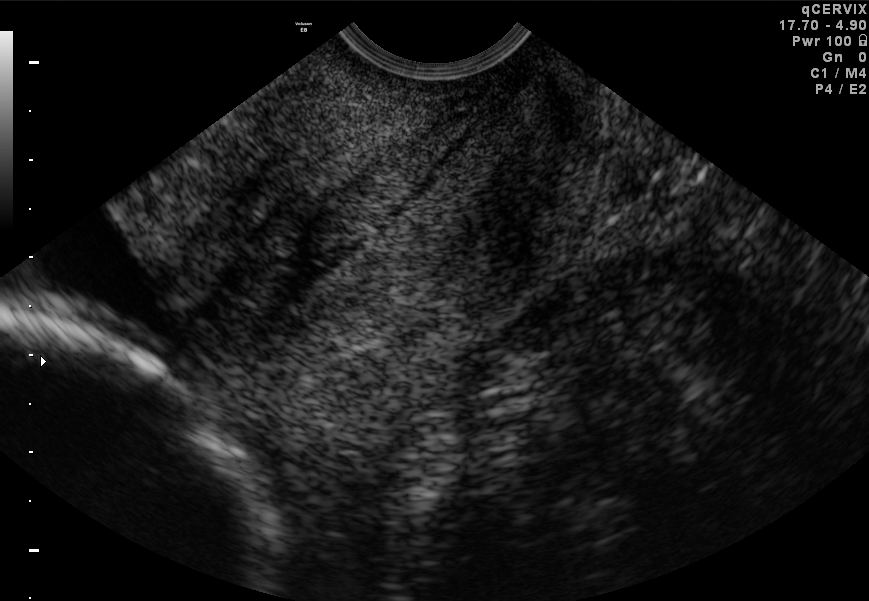
Identify the standard plane in this ultrasound image: fetal abdomen, fetal brain, fetal femur, fetal thorax, maternal cervix, or other. If it's fetal brain and one of the three standard brain planes (trans-thalamic, trans-cerebellum, trans-ventricular), name which.

Maternal cervix